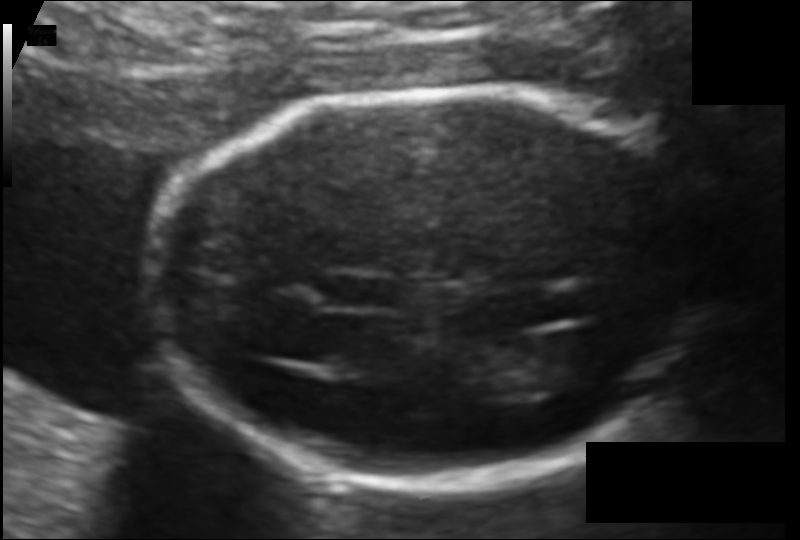
Fetal head ultrasound. Image width: 82.4 mm. Locate the fetal head.

Head: [157,92,685,482]